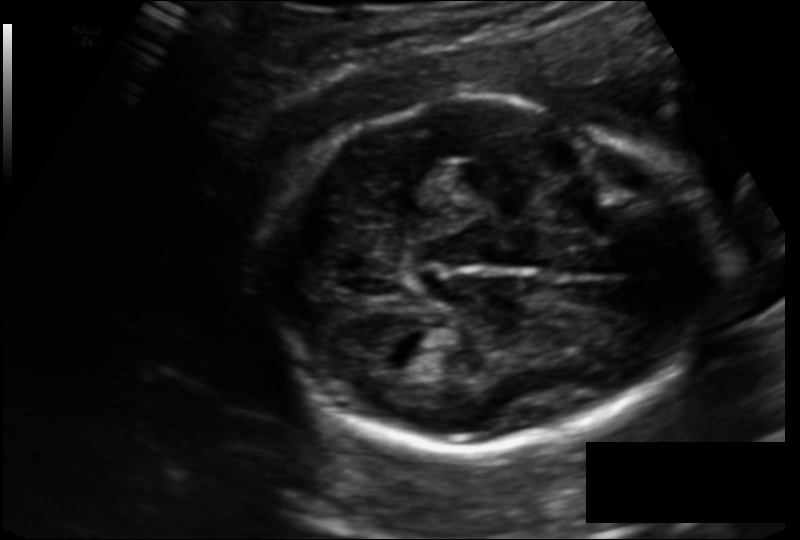
Fetal head ultrasound. Image width: 107.7 mm. Give [x1,y1,x2,y2] bounding boxes for each visible structure among: fetal head, CSP, LV.

Head: [259,97,711,454]